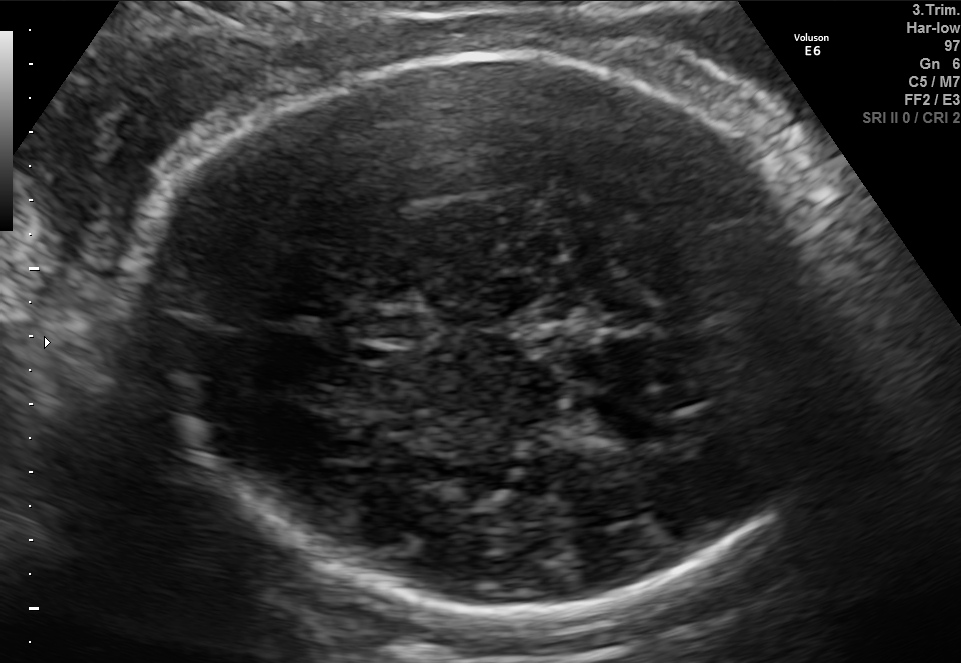
In this fetal brain, trans-thalamic plane, give the bounding box of the fetal head.

[133,52,846,615]